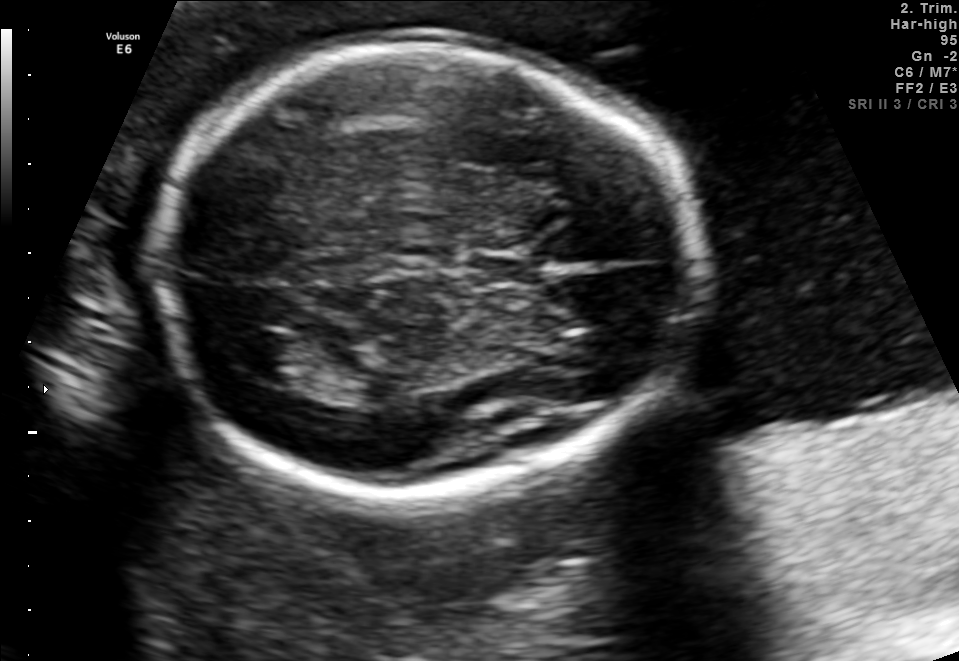
Fetal brain, trans-thalamic plane. Where is the lateral ventricle?

Lateral ventricle bounding box: [232,324,316,390]